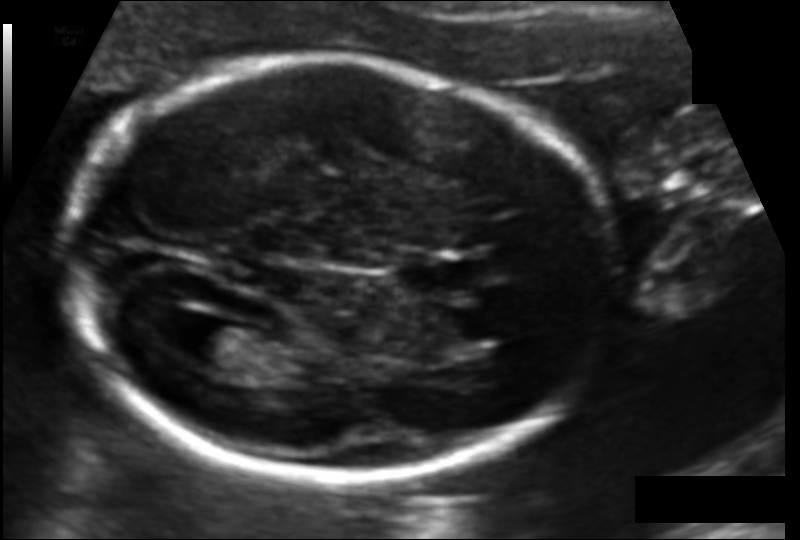
In this fetal head ultrasound, give the bounding box of the cavum septum pellucidum. Image width: 91.0 mm.

[398,255,466,296]